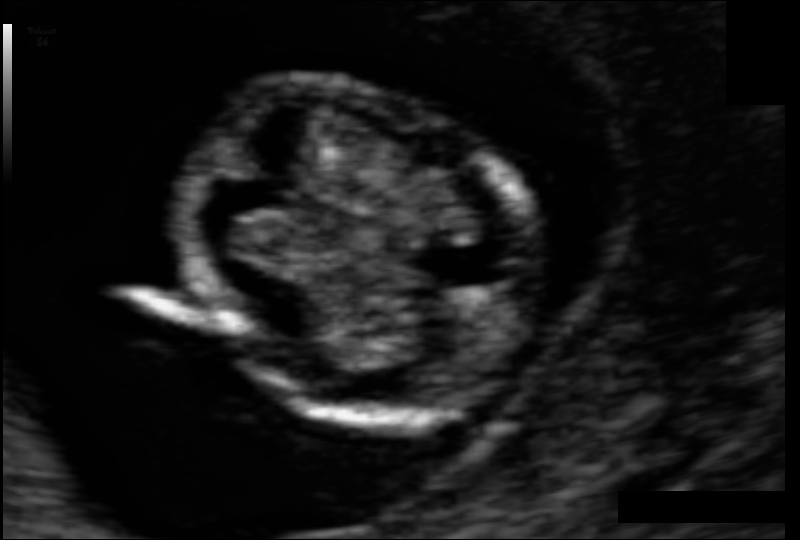
In this fetal head ultrasound, give bounding boxes for the head outline, cavum septum pellucidum (CSP), and lateral ventricle (LV), where visible. Image width: 47.3 mm.

Head: [174,83,541,419]